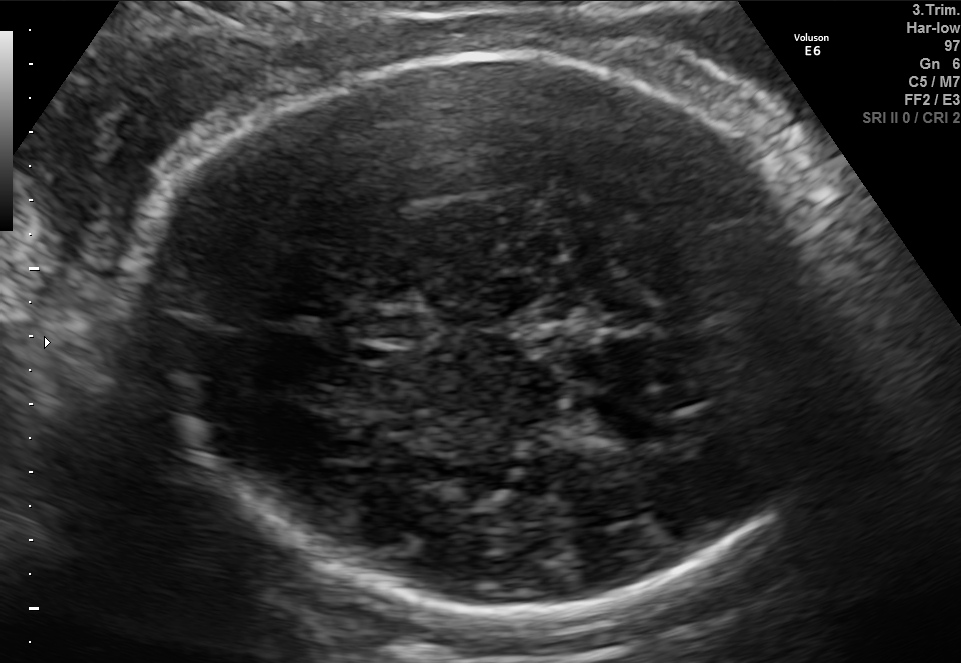
Fetal brain, trans-thalamic plane. Where is the fetal head?

Head bounding box: [133,52,846,615]